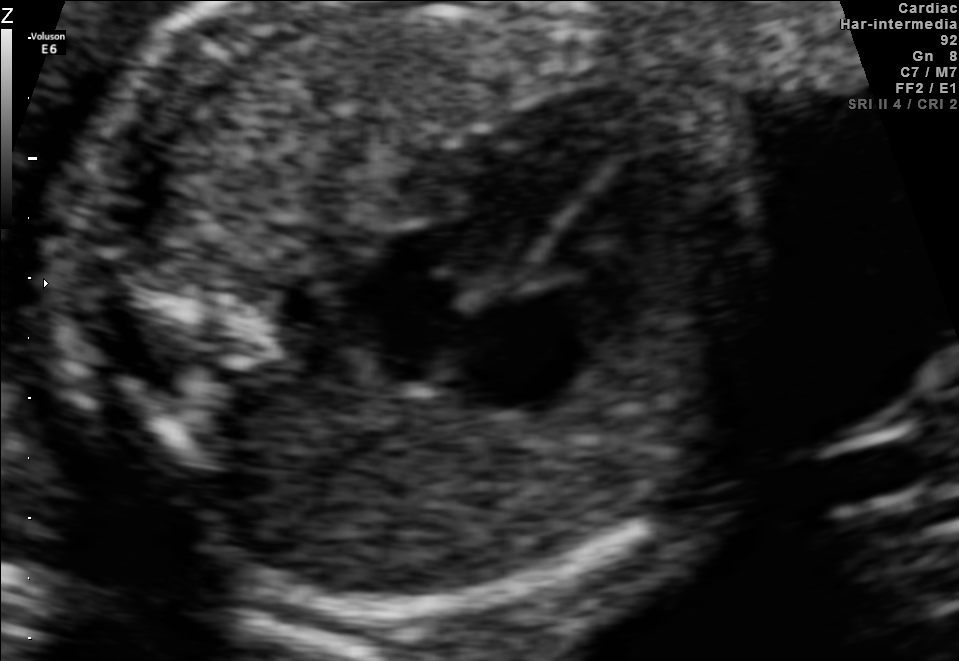
Which standard ultrasound plane is shown: fetal abdomen, fetal brain, fetal femur, fetal thorax, maternal cervix, or other? If it's fetal brain and one of the three standard brain planes (trans-thalamic, trans-cerebellum, trans-ventricular), name which.

Fetal thorax